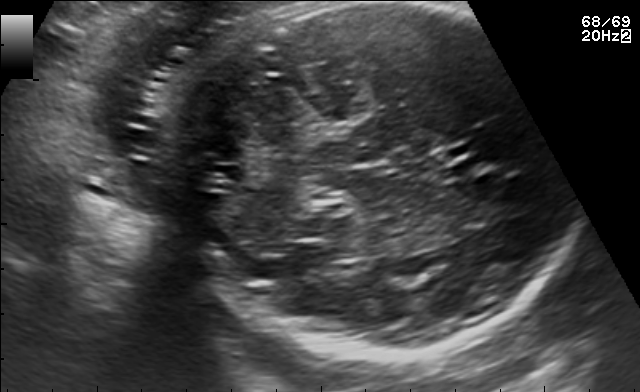
Fetal brain, trans-cerebellum plane. Give [x1,y1,x2,y2] bounding boxes for each visible structure among: fetal head, CSP, LV.

Head: [151,7,563,358]